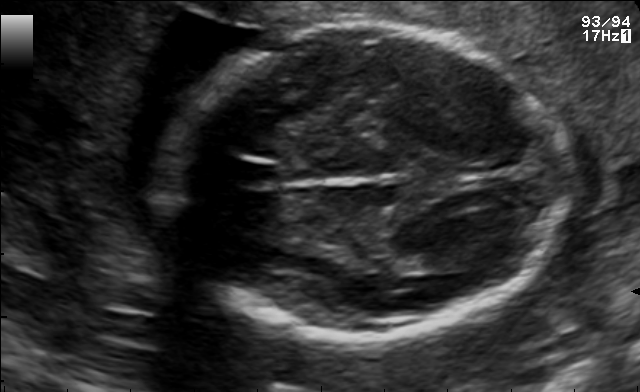
In this fetal brain, trans-thalamic plane, give bounding boxes for the head outline, cavum septum pellucidum (CSP), and lateral ventricle (LV), where visible.

Head: [155,27,567,339]
CSP: [228,160,279,188]
Lateral ventricle: [419,248,475,274]